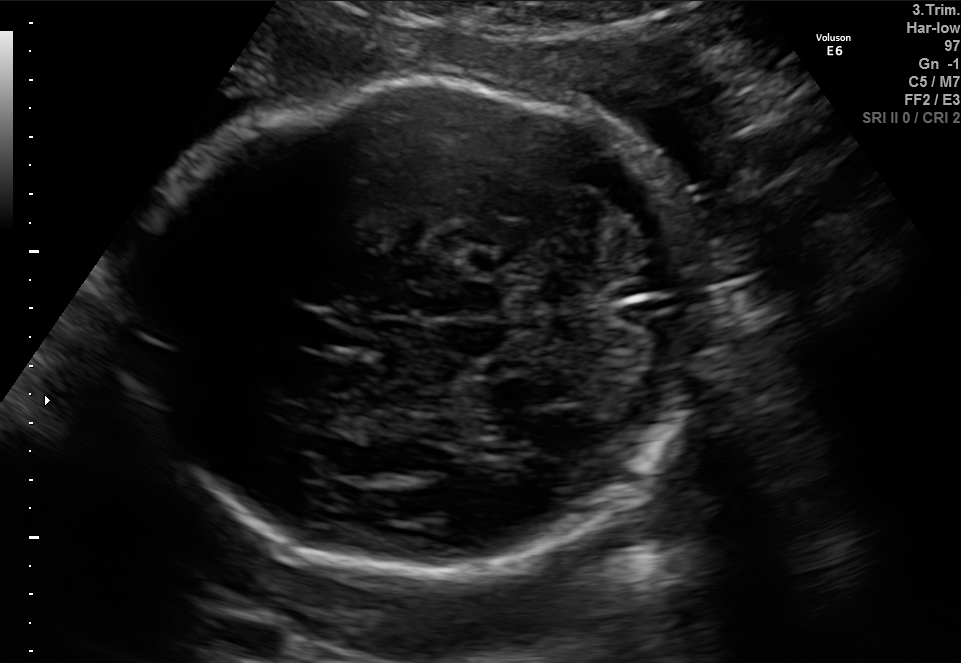
Fetal brain, trans-cerebellum plane. Give [x1,y1,x2,y2] bounding boxes for each visible structure among: fetal head, CSP, LV.

Head: [126,77,698,578]